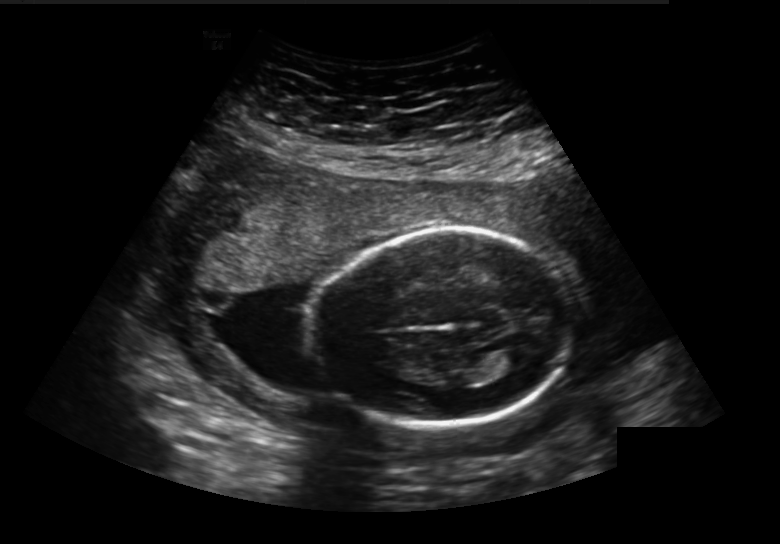
In this fetal head ultrasound, give the bounding box of the lateral ventricle. Image width: 184.0 mm.

[496,342,536,375]